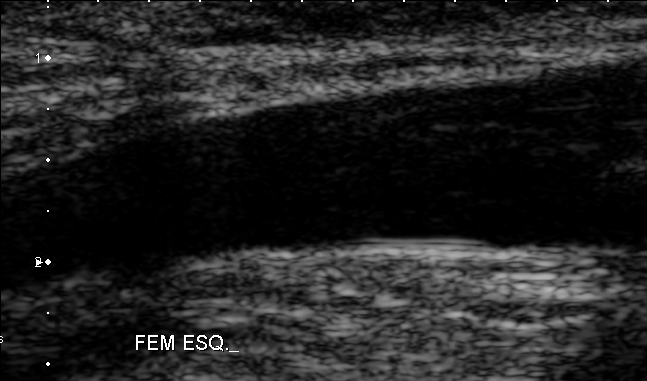
Classify this ultrasound image as one of these — fetal abdomen, fetal brain, fetal femur, fetal thorax, maternal cervix, or other. If it's fetal brain and one of the three standard brain planes (trans-thalamic, trans-cerebellum, trans-ventricular), name which.

Other